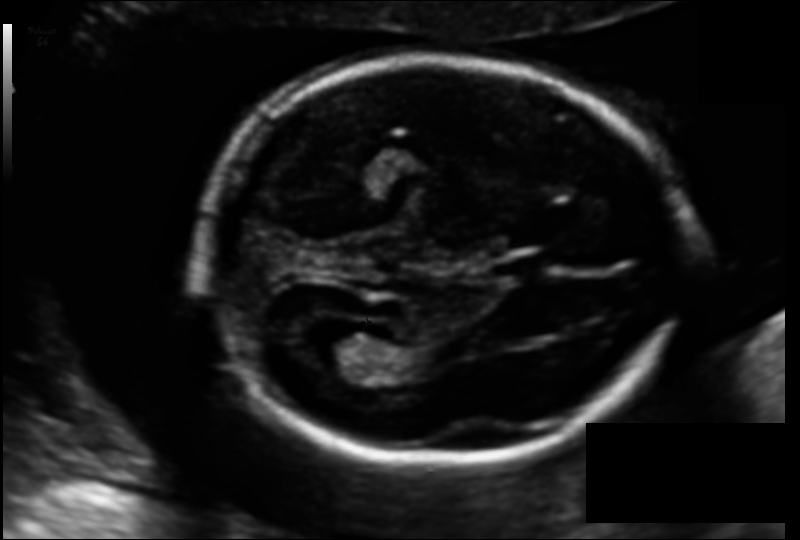
Estimate the fetal head circumference from this 2D ultrasound.

Head circumference: 176.5 mm (image width 97.9 mm).